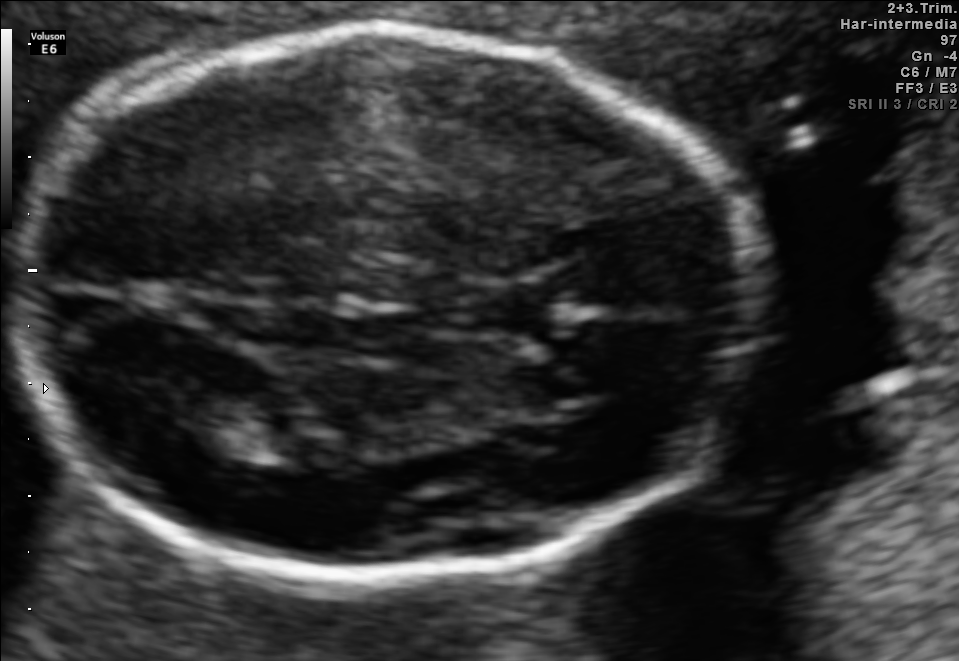
In this fetal brain, trans-thalamic plane, give bounding boxes for the head outline, cavum septum pellucidum (CSP), and lateral ventricle (LV), where visible.

Head: [9,34,746,567]
CSP: [476,287,552,334]
Lateral ventricle: [148,372,260,460]